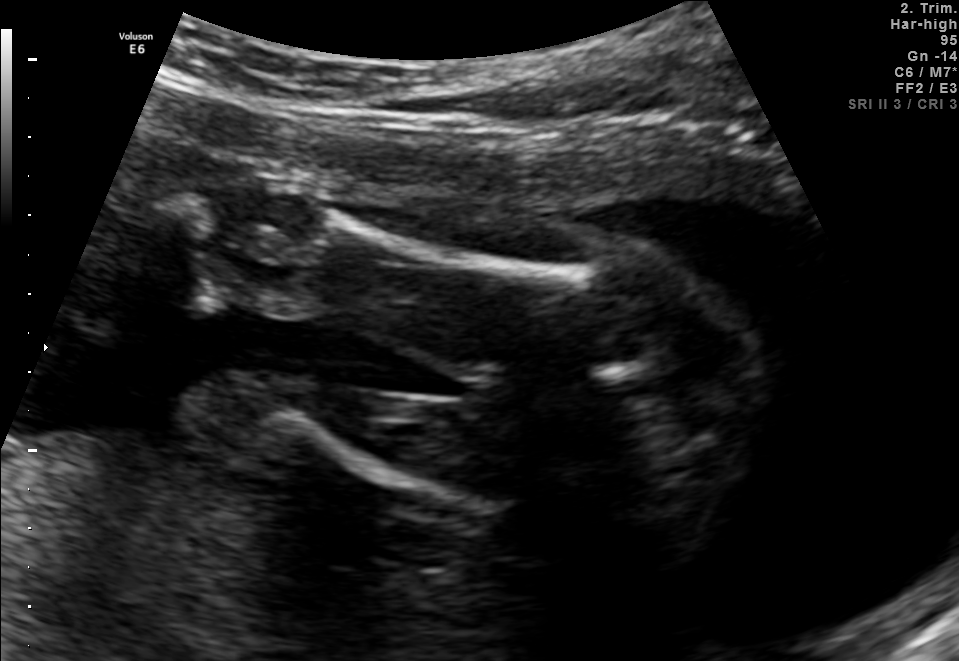
Identify the standard plane in this ultrasound image: fetal abdomen, fetal brain, fetal femur, fetal thorax, maternal cervix, or other. If it's fetal brain and one of the three standard brain planes (trans-thalamic, trans-cerebellum, trans-ventricular), name which.

Fetal femur